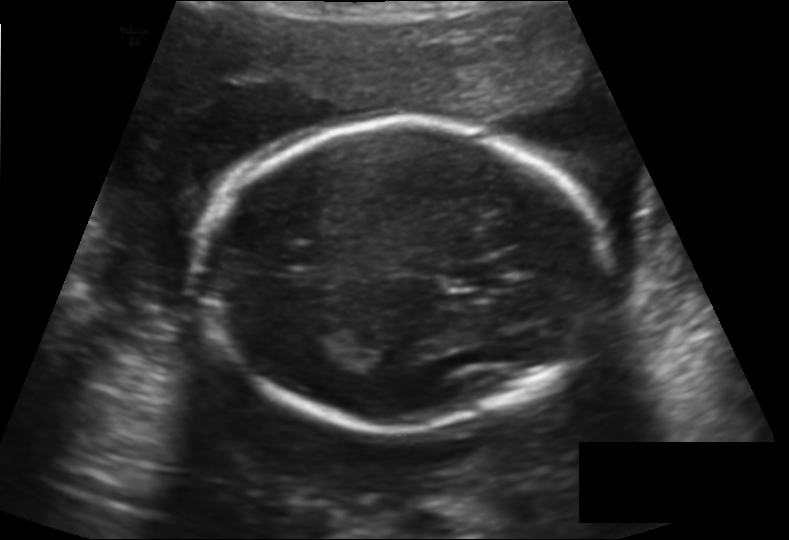
Measure the fetal head circumference shown in this ultrasound image. Image width: 124.3 mm.

Head circumference: 184.8 mm.